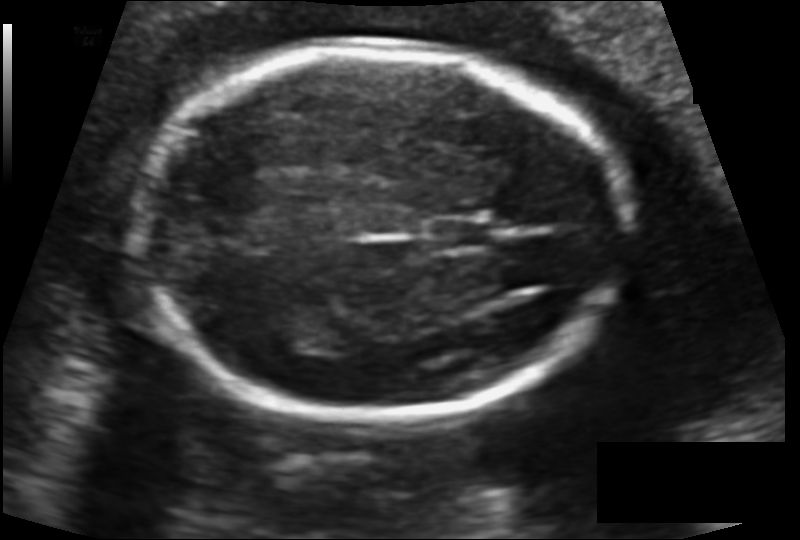
Measure the fetal head circumference shown in this ultrasound image. Image width: 98.1 mm.

Head circumference: 171.8 mm.